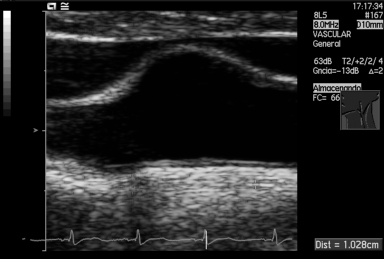
Which standard ultrasound plane is shown: fetal abdomen, fetal brain, fetal femur, fetal thorax, maternal cervix, or other? If it's fetal brain and one of the three standard brain planes (trans-thalamic, trans-cerebellum, trans-ventricular), name which.

Other